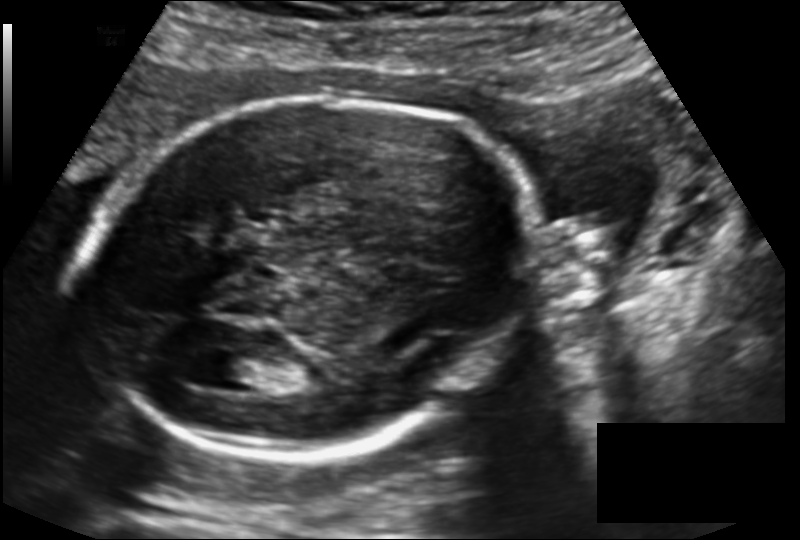
Estimate the fetal head circumference from this 2D ultrasound. Image width: 114.3 mm.

Head circumference: 192.6 mm.